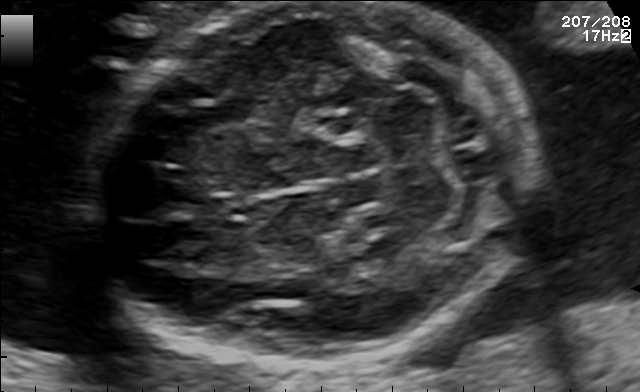
Classify this ultrasound image as one of these — fetal abdomen, fetal brain, fetal femur, fetal thorax, maternal cervix, or other. If it's fetal brain and one of the three standard brain planes (trans-thalamic, trans-cerebellum, trans-ventricular), name which.

Fetal brain (trans-cerebellum plane)